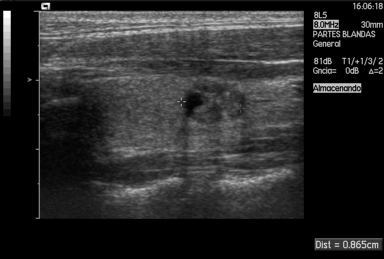
Which standard ultrasound plane is shown: fetal abdomen, fetal brain, fetal femur, fetal thorax, maternal cervix, or other? If it's fetal brain and one of the three standard brain planes (trans-thalamic, trans-cerebellum, trans-ventricular), name which.

Other